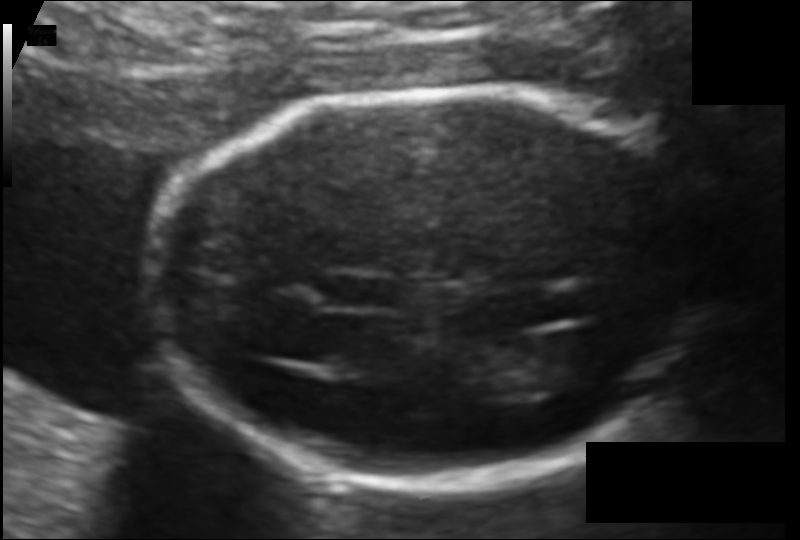
In this fetal head ultrasound, give bounding boxes for the head outline, cavum septum pellucidum (CSP), and lateral ventricle (LV), where visible. Image width: 82.4 mm.

Head: [157,92,685,482]